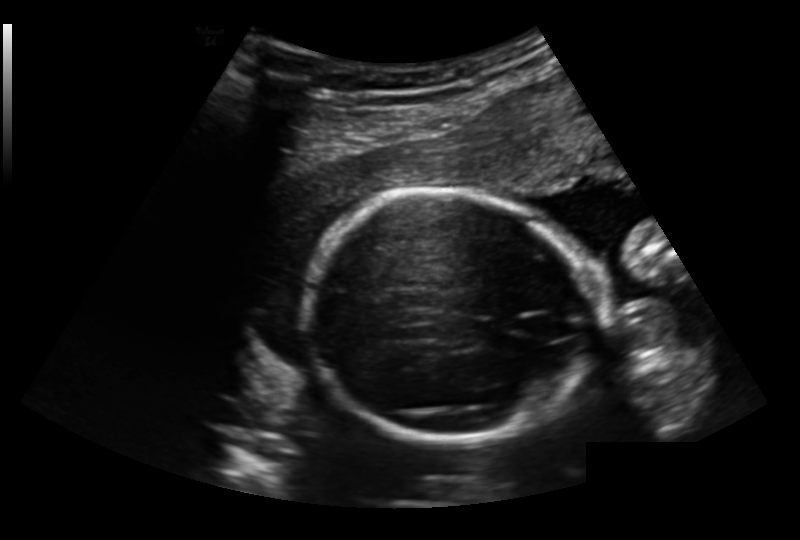
What is the fetal head circumference? Image width is 152.5 mm.

169.4 mm